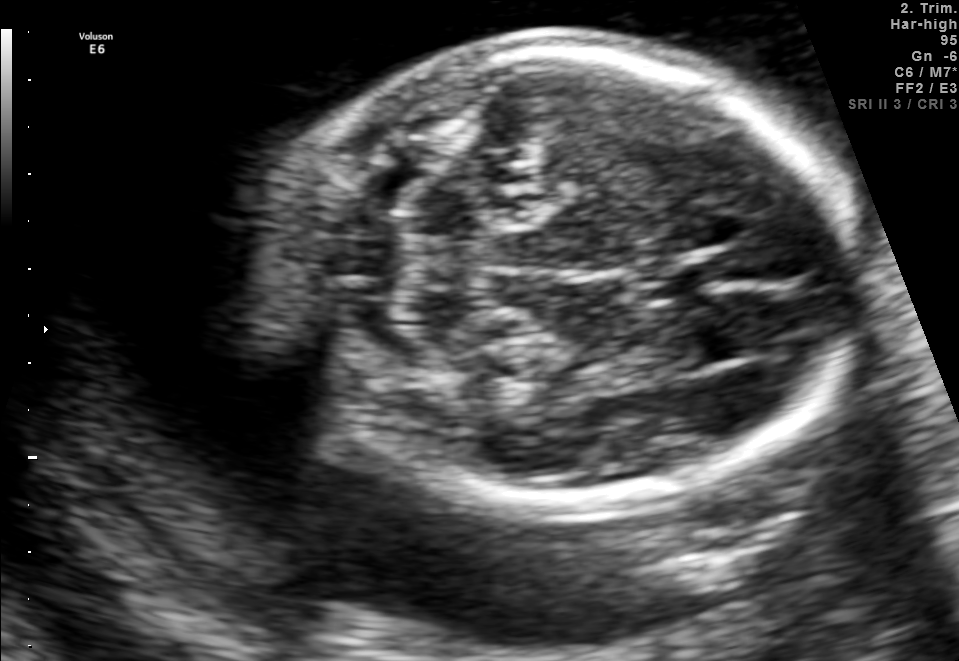
Fetal brain, trans-cerebellum plane. Locate the fetal head.

Head: [254,44,861,511]